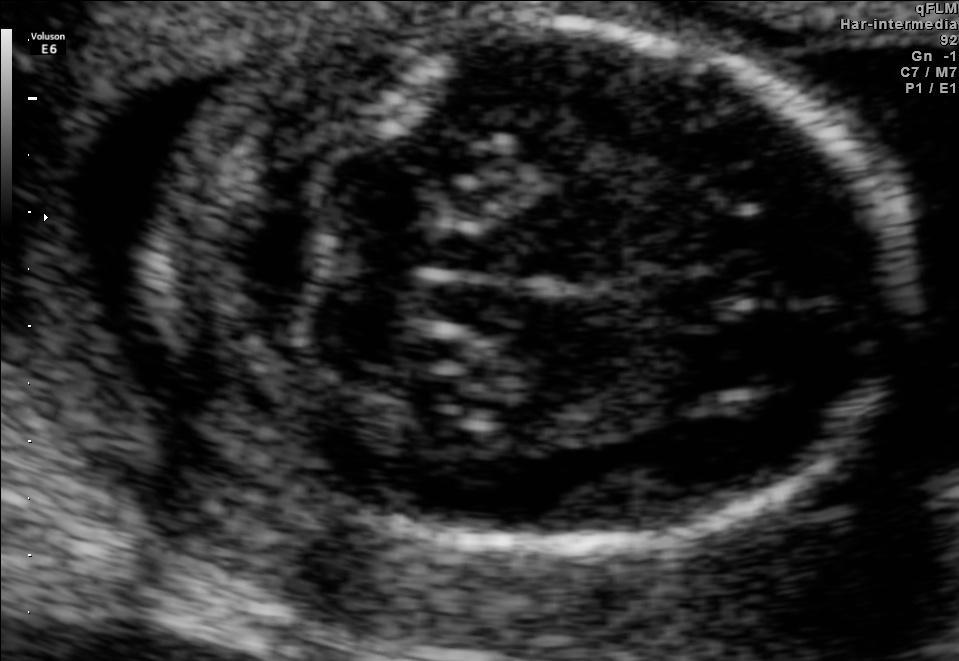
Fetal brain, trans-cerebellum plane. Where is the fetal head?

Head bounding box: [154,19,907,540]